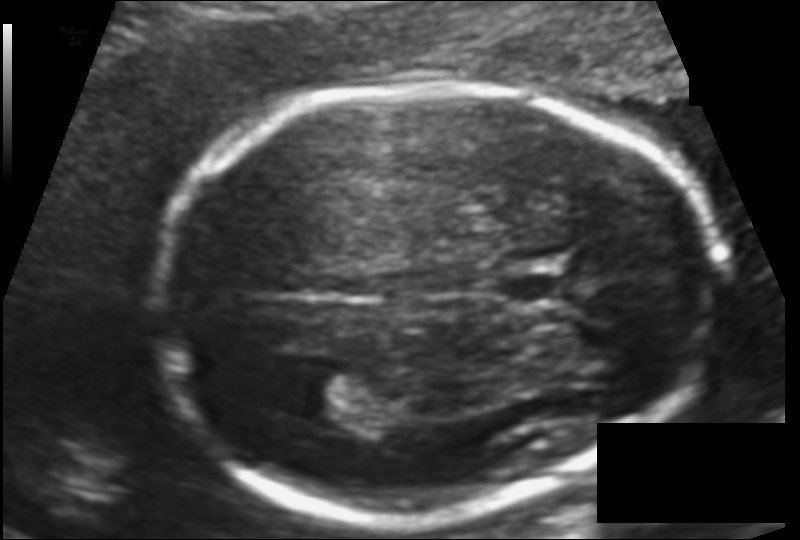
Fetal head ultrasound. Image width: 87.8 mm. Locate the cavum septum pellucidum.

CSP: [501,269,574,307]